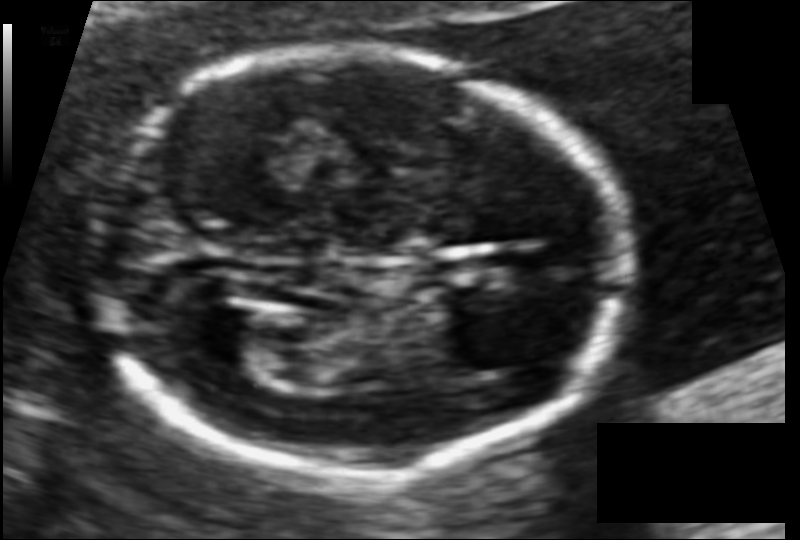
Fetal head ultrasound. Image width: 69.9 mm. Locate the fetal head.

Head: [96,49,619,475]